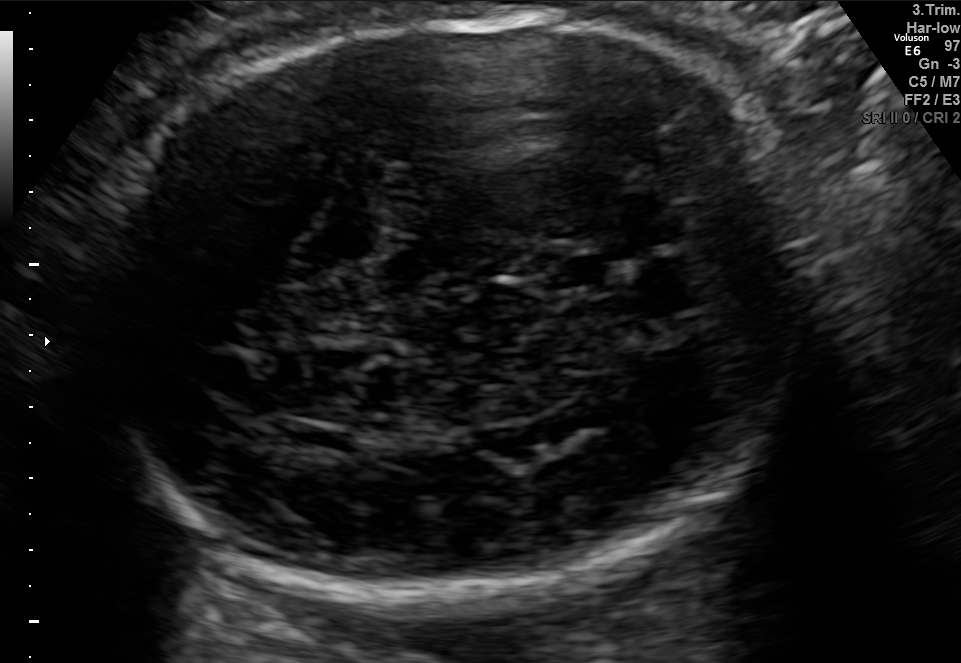
Fetal brain, trans-thalamic plane. Where is the fetal head?

Head bounding box: [86,8,815,585]